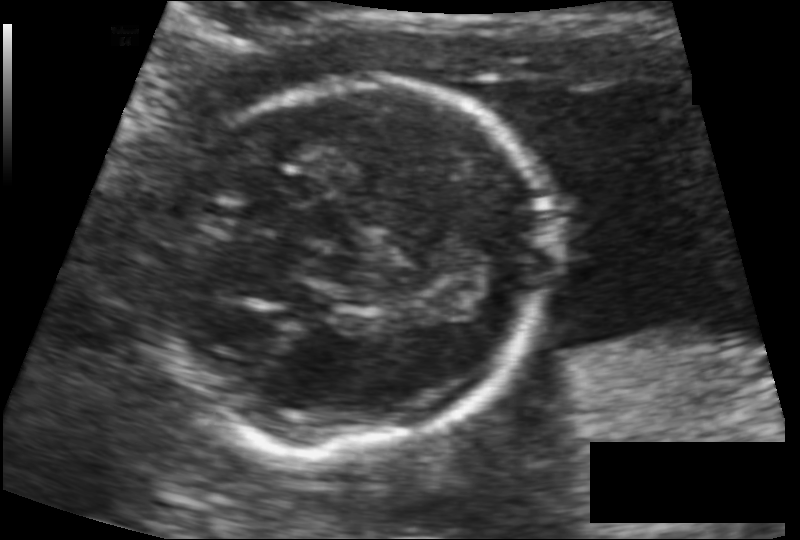
Measure the fetal head circumference shown in this ultrasound image. Image width: 79.7 mm.

Head circumference: 123.2 mm.